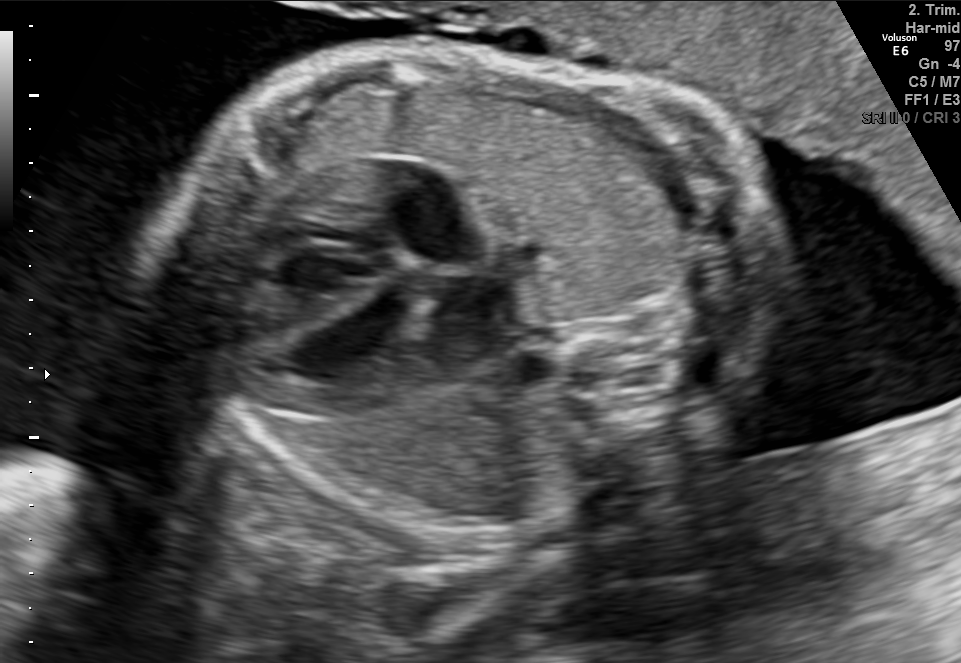
This is a 2D ultrasound frame. Does it show fetal abdomen, fetal brain, fetal femur, fetal thorax, maternal cervix, or other? If it's fetal brain and one of the three standard brain planes (trans-thalamic, trans-cerebellum, trans-ventricular), name which.

Fetal thorax